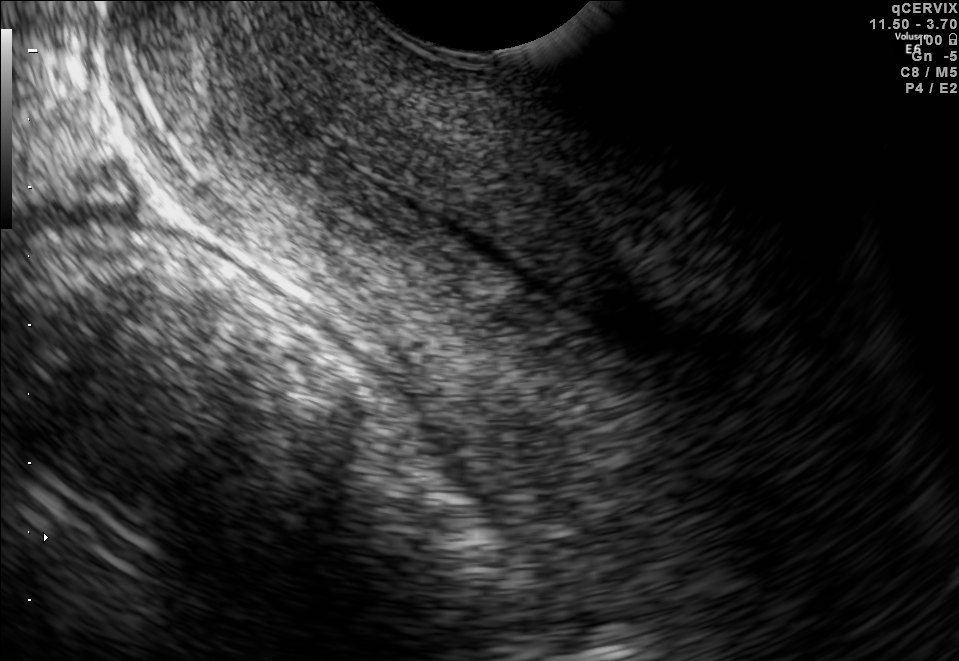
Identify the standard plane in this ultrasound image: fetal abdomen, fetal brain, fetal femur, fetal thorax, maternal cervix, or other. If it's fetal brain and one of the three standard brain planes (trans-thalamic, trans-cerebellum, trans-ventricular), name which.

Maternal cervix